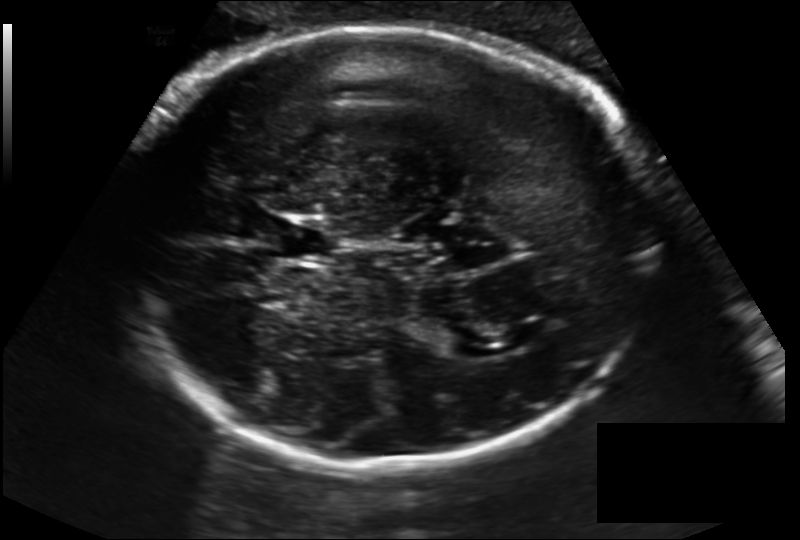
Fetal head ultrasound. Image width: 155.1 mm. Give [x1,y1,x2,y2] bounding boxes for each visible structure among: fetal head, CSP, LV.

Head: [117,27,665,464]
CSP: [260,215,332,264]
Lateral ventricle: [431,323,481,358]